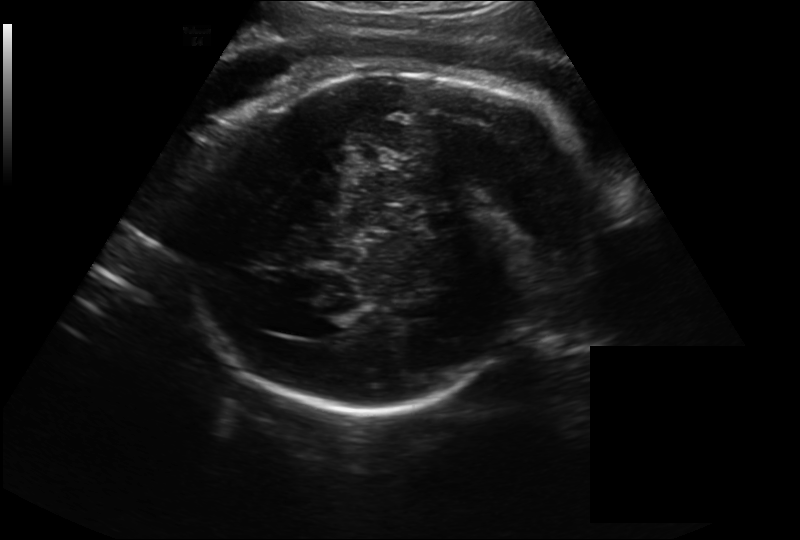
Fetal head ultrasound. Image width: 209.3 mm. Where is the fetal head?

Head bounding box: [194,65,585,408]